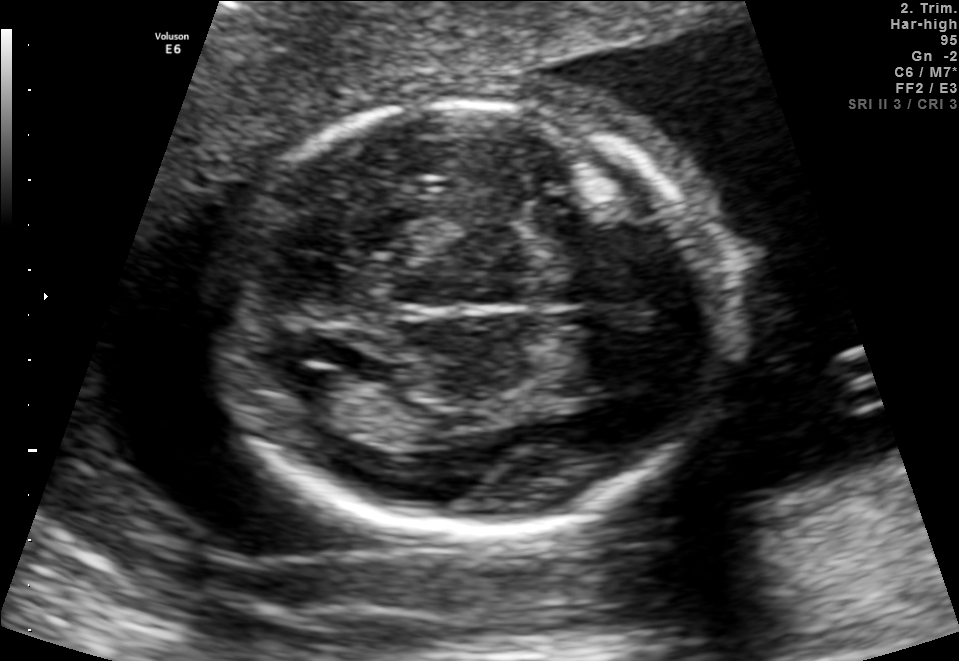
In this fetal brain, trans-ventricular plane, give bounding boxes for the head outline, cavum septum pellucidum (CSP), and lateral ventricle (LV), where visible.

Head: [203,92,726,543]